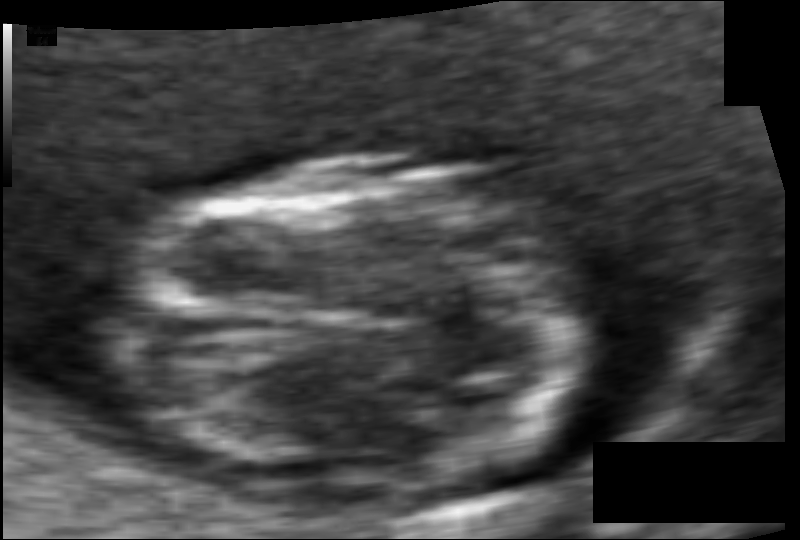
Fetal head ultrasound. Image width: 39.5 mm. Locate the fetal head and, if visible, the cavum septum pellucidum (CSP) and lateral ventricle (LV). Give bounding boxes as [x1,y1,x2,y2].

Head: [112,164,601,495]